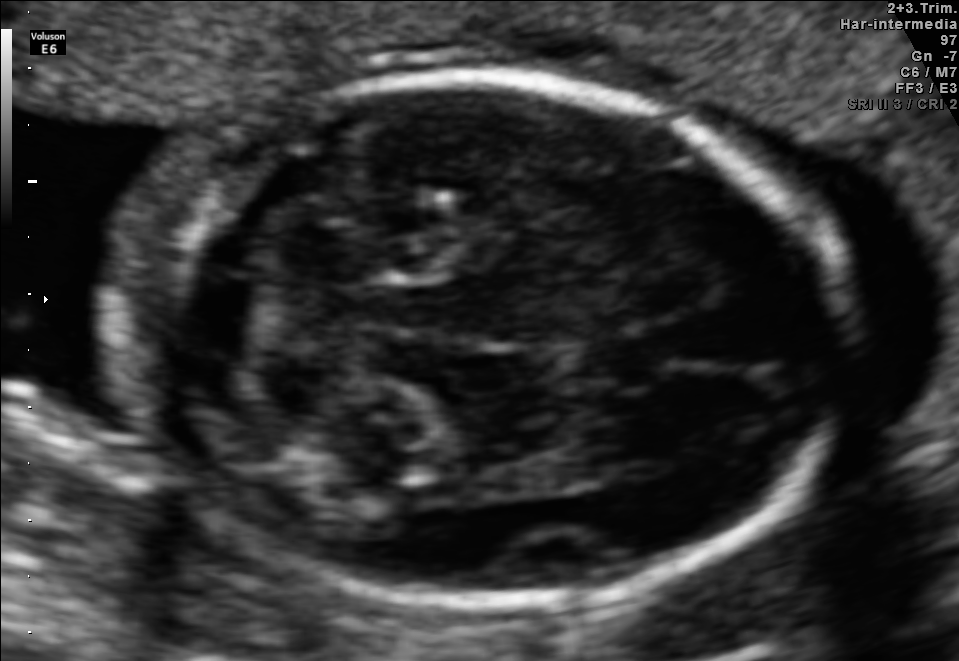
Fetal brain, trans-cerebellum plane. Locate the fetal head.

Head: [121,75,838,608]